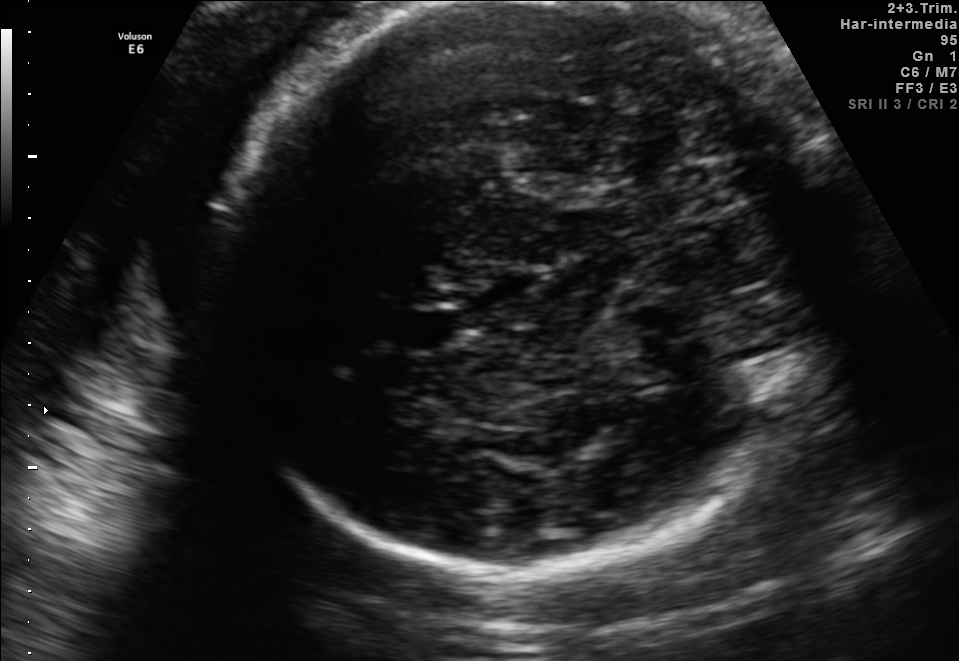
In this fetal brain, trans-thalamic plane, give the bounding box of the fetal head.

[214,4,845,561]